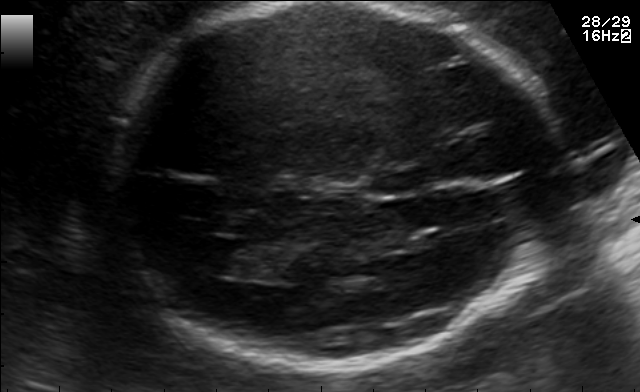
Classify this ultrasound image as one of these — fetal abdomen, fetal brain, fetal femur, fetal thorax, maternal cervix, or other. If it's fetal brain and one of the three standard brain planes (trans-thalamic, trans-cerebellum, trans-ventricular), name which.

Fetal brain (trans-ventricular plane)